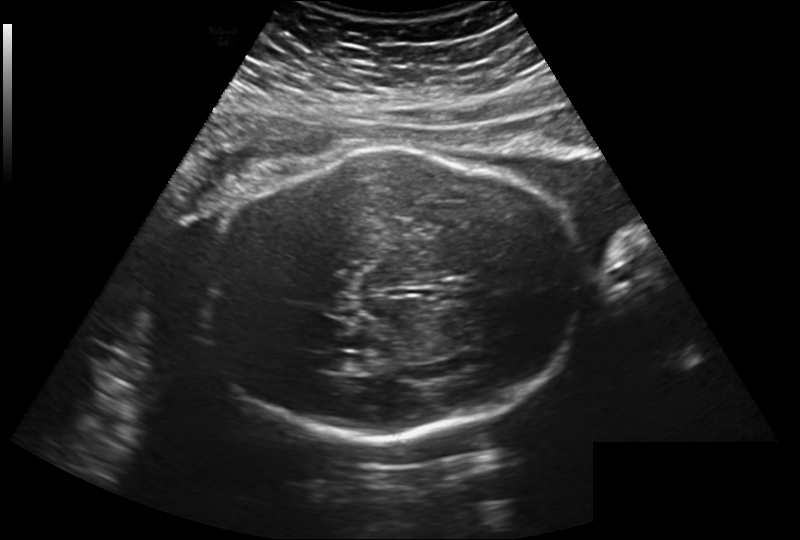
Fetal head ultrasound. Image width: 208.3 mm. Locate the fetal head.

Head: [204,145,583,439]